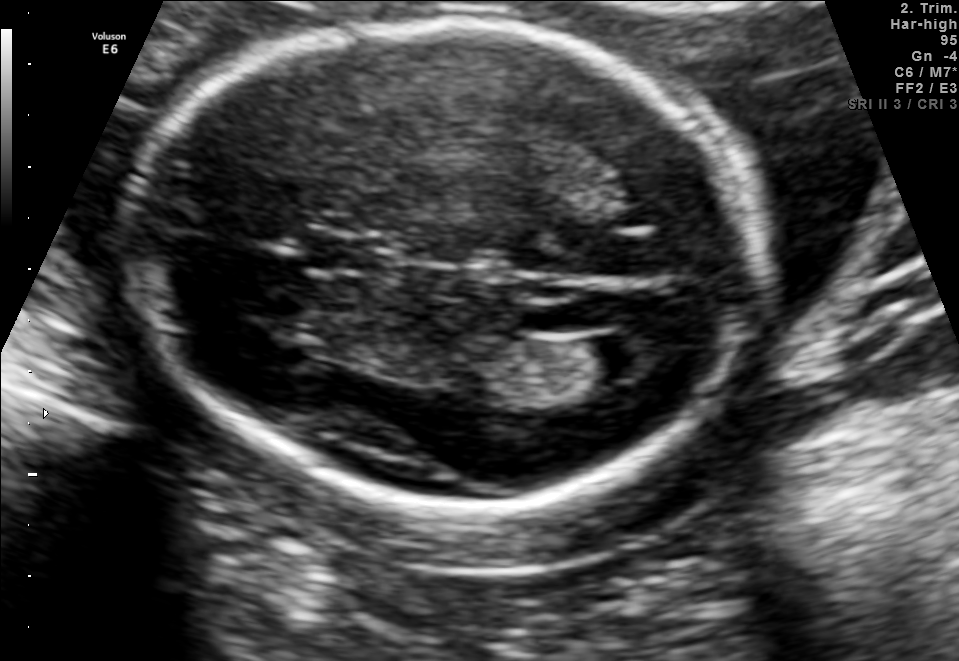
In this fetal brain, trans-ventricular plane, give the bounding box of the lateral ventricle.

[583,319,667,387]